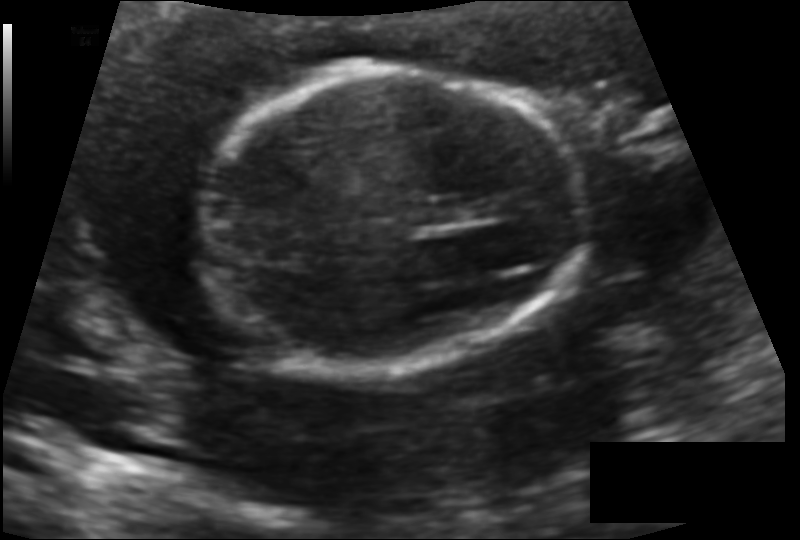
Estimate the fetal head circumference from this 2D ultrasound.

Head circumference: 123.3 mm (image width 90.0 mm).